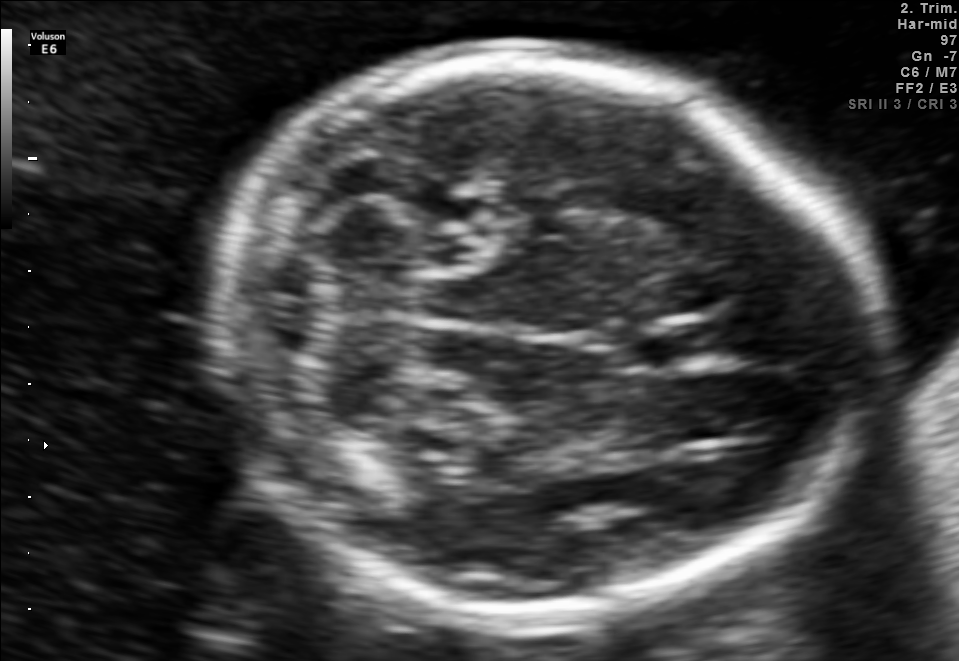
Fetal brain, trans-cerebellum plane. Where is the cavum septum pellucidum?

CSP bounding box: [621,310,732,374]